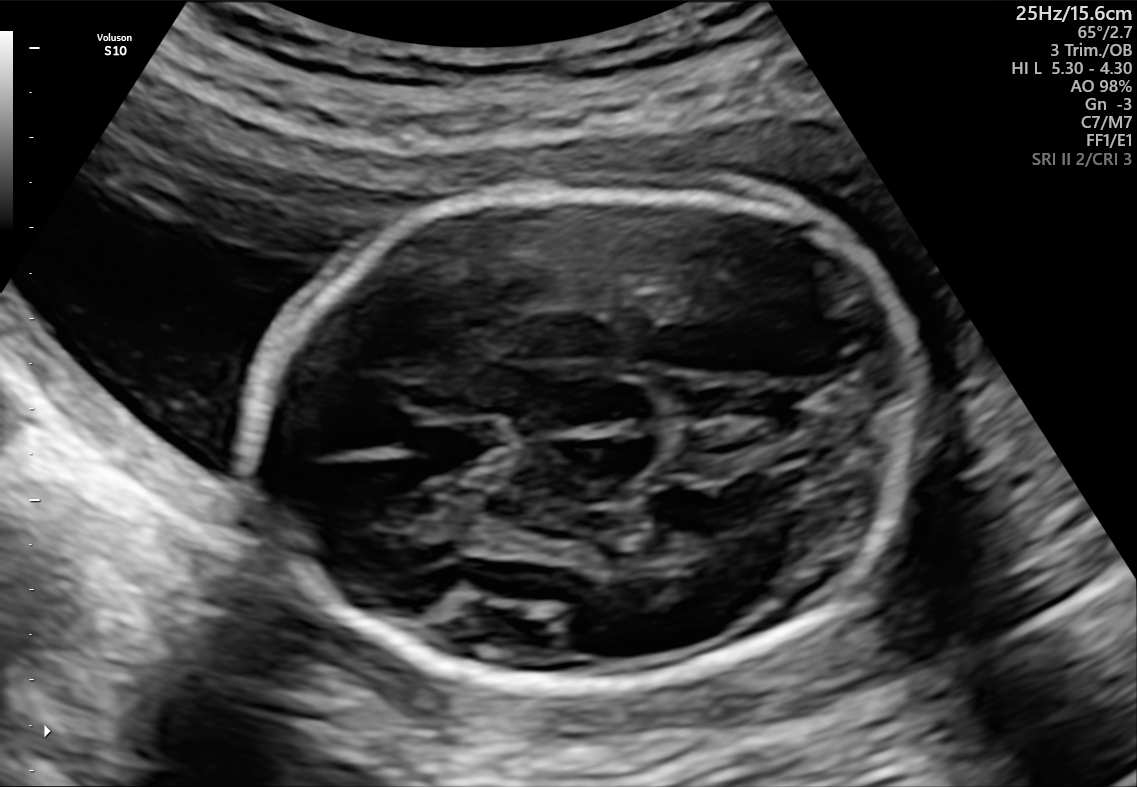
Fetal brain, trans-thalamic plane. Locate the fetal head.

Head: [247,182,924,693]